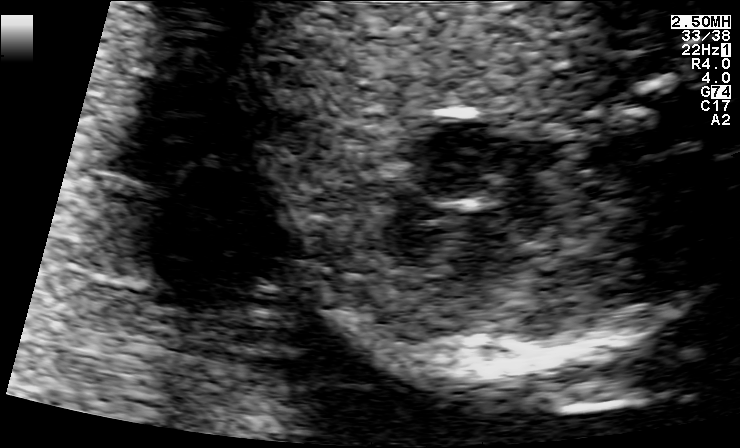
This is a 2D ultrasound frame. Does it show fetal abdomen, fetal brain, fetal femur, fetal thorax, maternal cervix, or other? If it's fetal brain and one of the three standard brain planes (trans-thalamic, trans-cerebellum, trans-ventricular), name which.

Fetal thorax